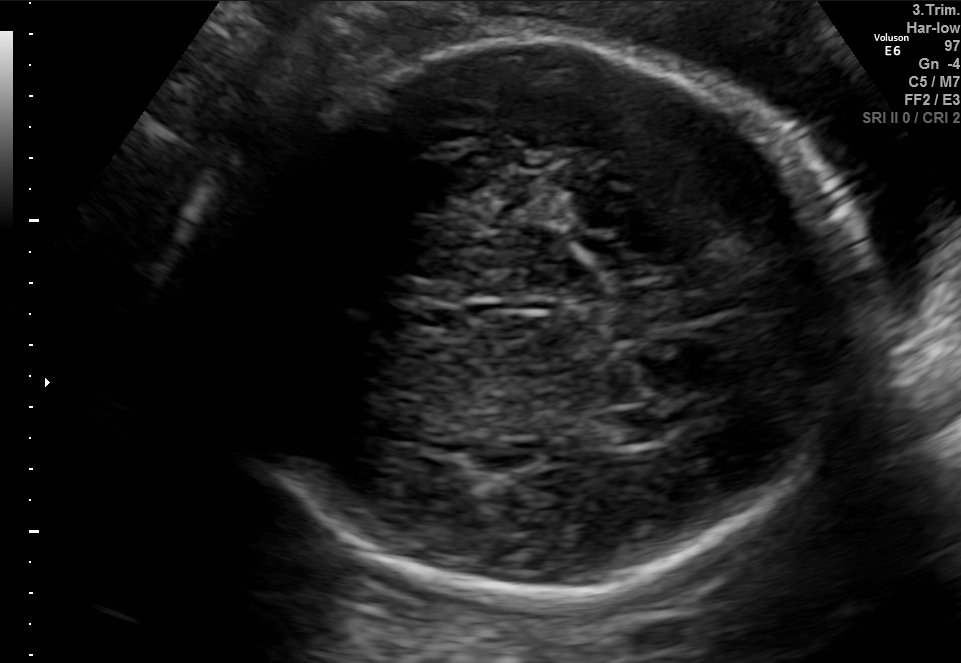
Fetal brain, trans-thalamic plane. Give [x1,y1,x2,y2] bounding boxes for each visible structure among: fetal head, CSP, LV.

Head: [221,34,858,597]
CSP: [404,306,468,330]
Lateral ventricle: [584,404,662,453]